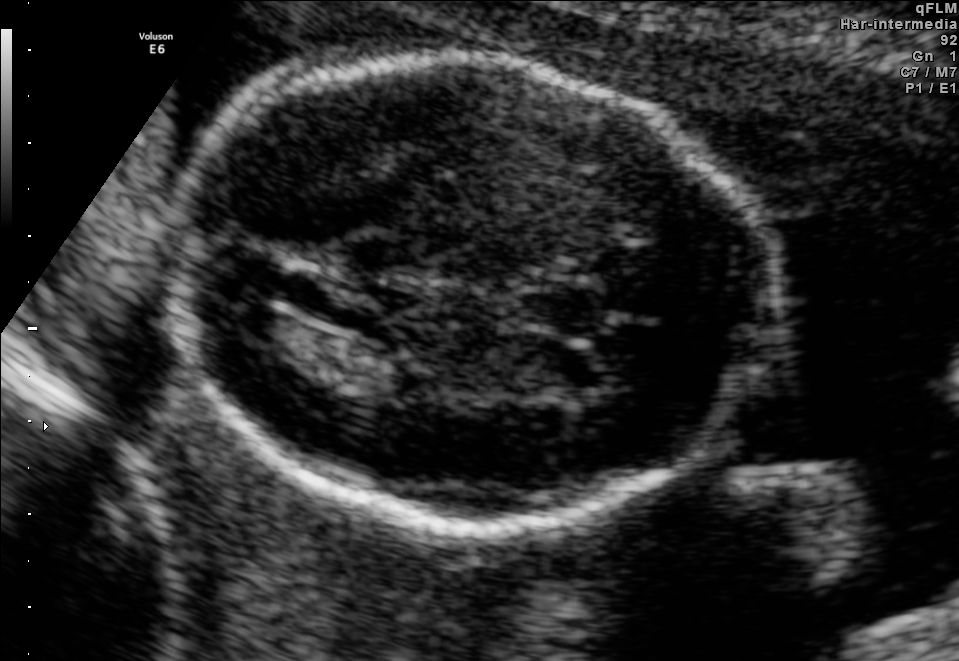
Fetal brain, trans-thalamic plane. Give [x1,y1,x2,y2] bounding boxes for each visible structure among: fetal head, CSP, LV.

Head: [177,57,766,528]
CSP: [519,284,603,334]
Lateral ventricle: [214,285,301,355]